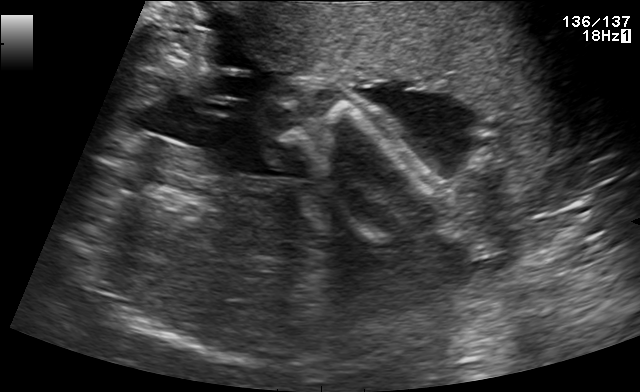
This is a 2D ultrasound frame. Does it show fetal abdomen, fetal brain, fetal femur, fetal thorax, maternal cervix, or other? If it's fetal brain and one of the three standard brain planes (trans-thalamic, trans-cerebellum, trans-ventricular), name which.

Other